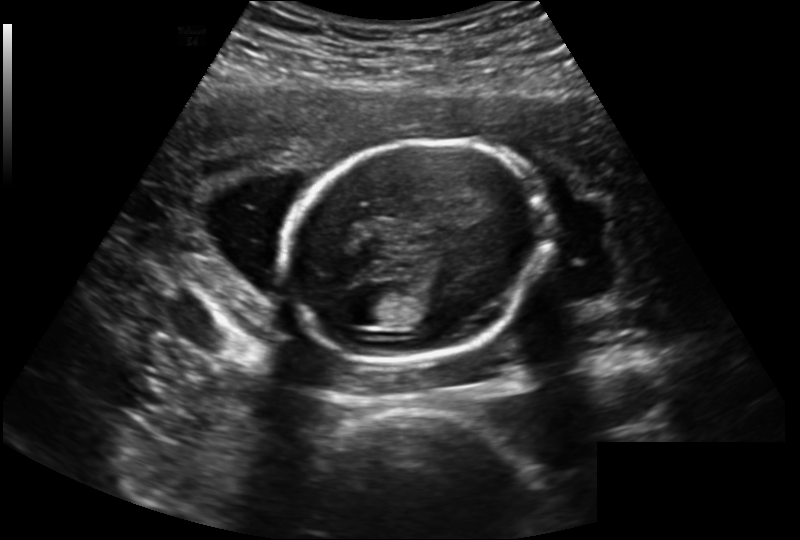
Fetal head ultrasound. Image width: 161.7 mm. Give [x1,y1,x2,y2] bounding boxes for each visible structure among: fetal head, CSP, LV.

Head: [283,140,551,364]
Lateral ventricle: [332,291,385,327]